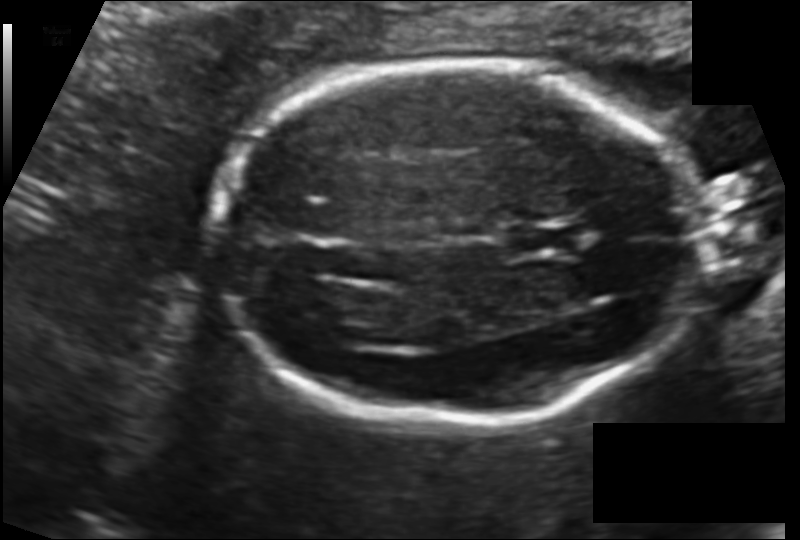
Fetal head ultrasound. Image width: 98.3 mm. Locate the fetal head and, if visible, the cavum septum pellucidum (CSP) and lateral ventricle (LV). Give bounding boxes as [x1,y1,x2,y2].

Head: [212,65,707,428]
CSP: [505,221,579,260]
Lateral ventricle: [286,278,369,338]